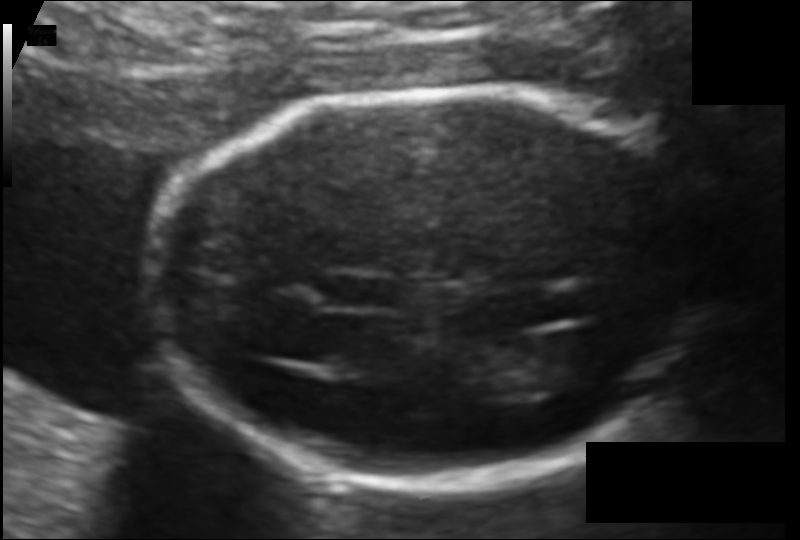
Fetal head ultrasound. Image width: 82.4 mm. Give [x1,y1,x2,y2] bounding boxes for each visible structure among: fetal head, CSP, LV.

Head: [157,92,685,482]